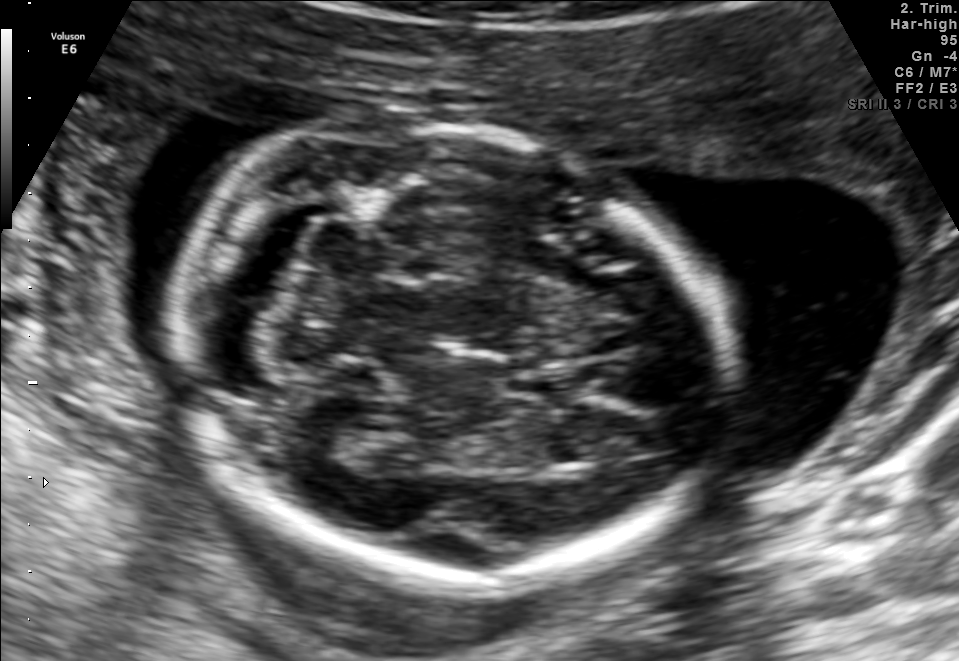
Fetal brain, trans-cerebellum plane. Give [x1,y1,x2,y2] bounding boxes for each visible structure among: fetal head, CSP, LV.

Head: [173,121,732,584]